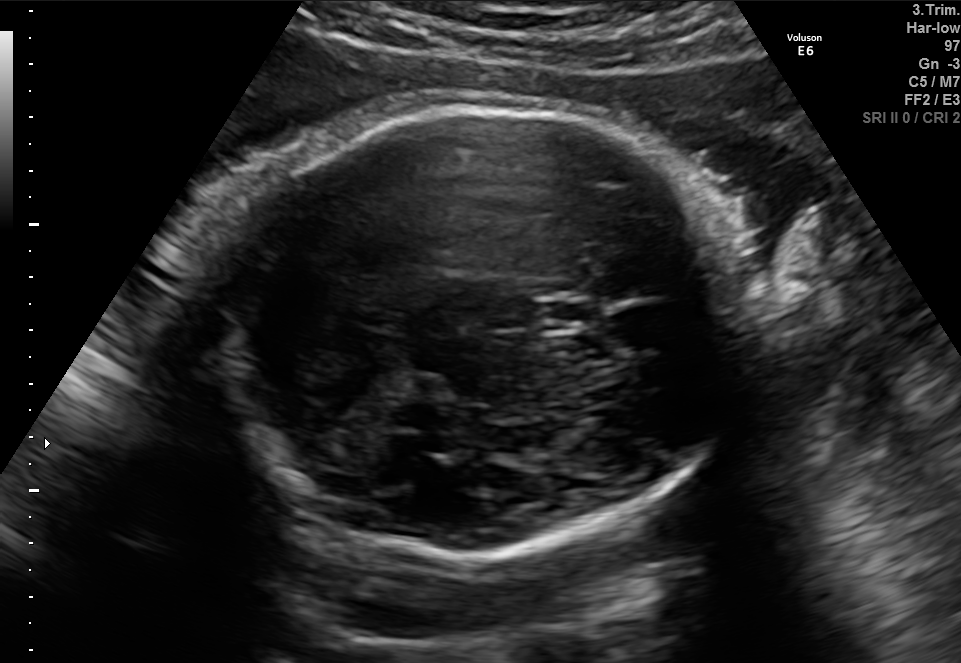
Fetal brain, trans-thalamic plane. Where is the fetal head?

Head bounding box: [218,105,755,558]